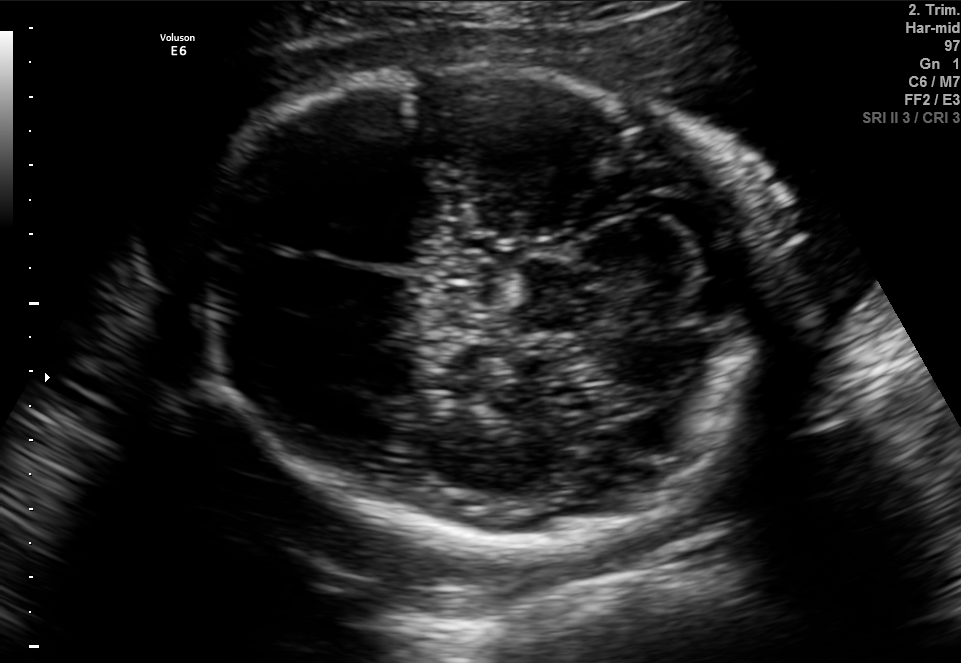
Identify the standard plane in this ultrasound image: fetal abdomen, fetal brain, fetal femur, fetal thorax, maternal cervix, or other. If it's fetal brain and one of the three standard brain planes (trans-thalamic, trans-cerebellum, trans-ventricular), name which.

Fetal brain (trans-cerebellum plane)